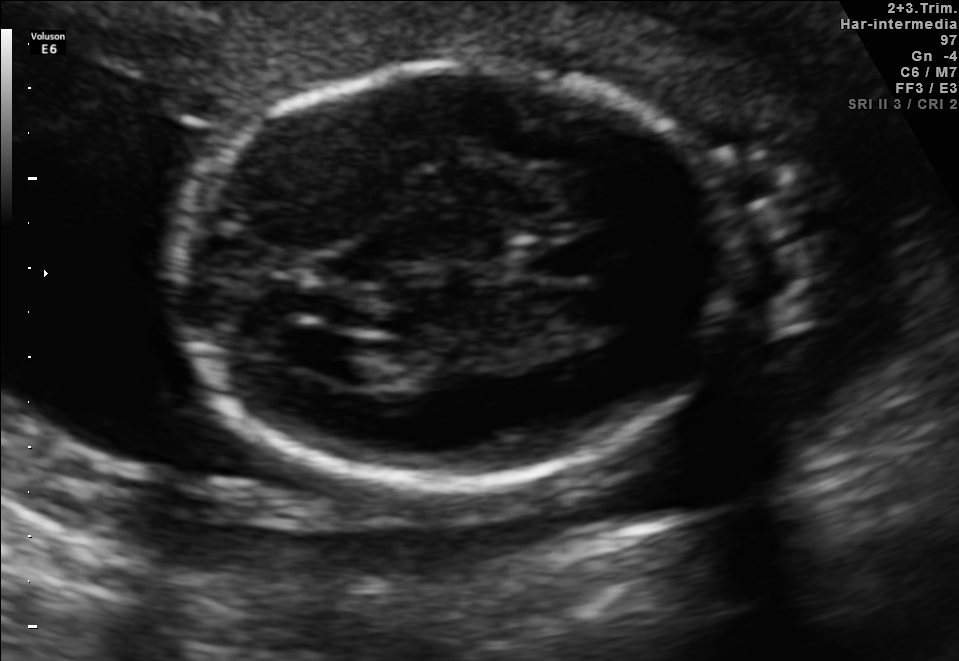
Fetal brain, trans-ventricular plane. Where is the cavum septum pellucidum?

CSP bounding box: [510,239,592,278]